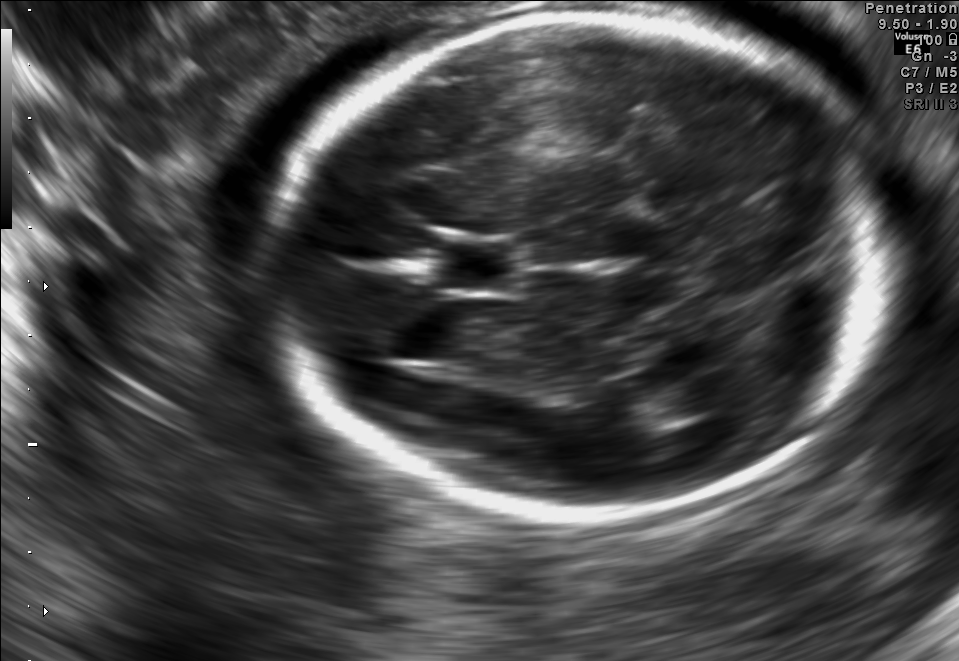
Fetal brain, trans-thalamic plane. Locate the fetal head and, if visible, the cavum septum pellucidum (CSP) and lateral ventricle (LV). Give bounding boxes as [x1,y1,x2,y2].

Head: [272,12,899,521]
CSP: [440,244,514,287]